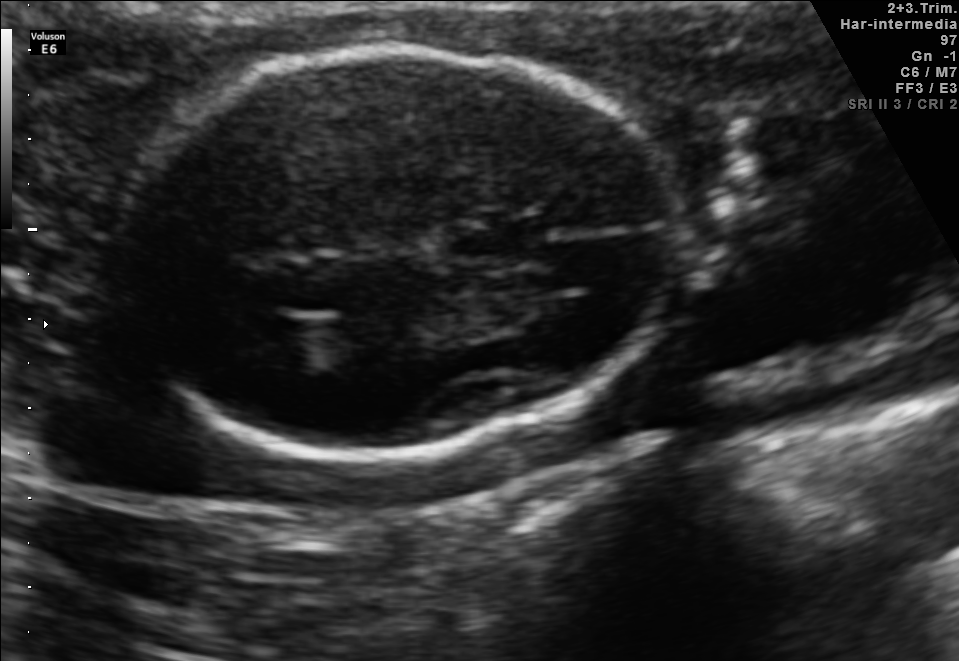
Fetal brain, trans-thalamic plane. Locate the fetal head.

Head: [116,48,673,453]